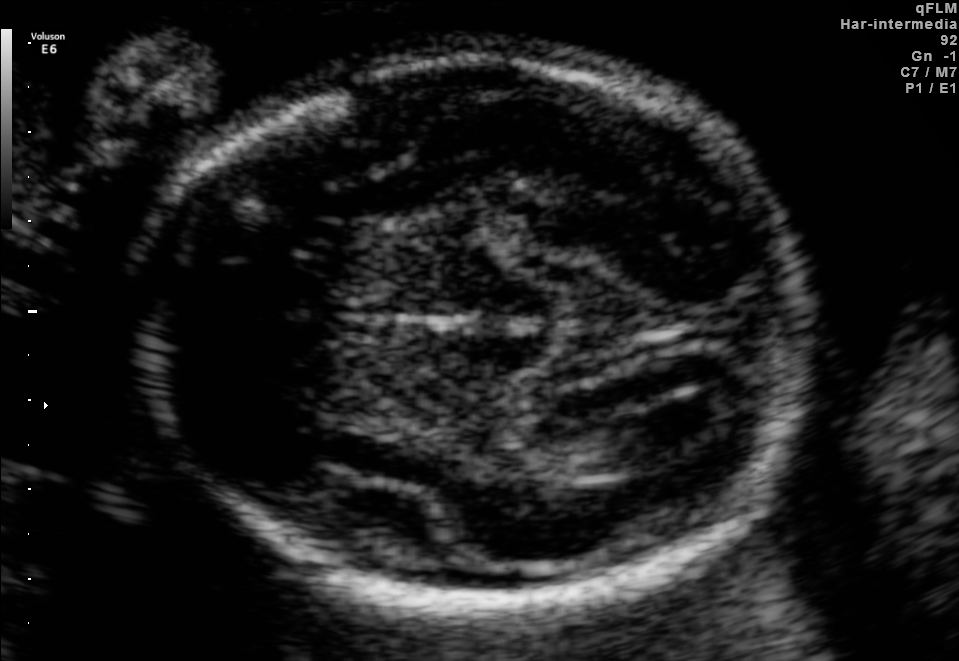
Fetal brain, trans-thalamic plane. Where is the fetal head?

Head bounding box: [134,56,817,601]